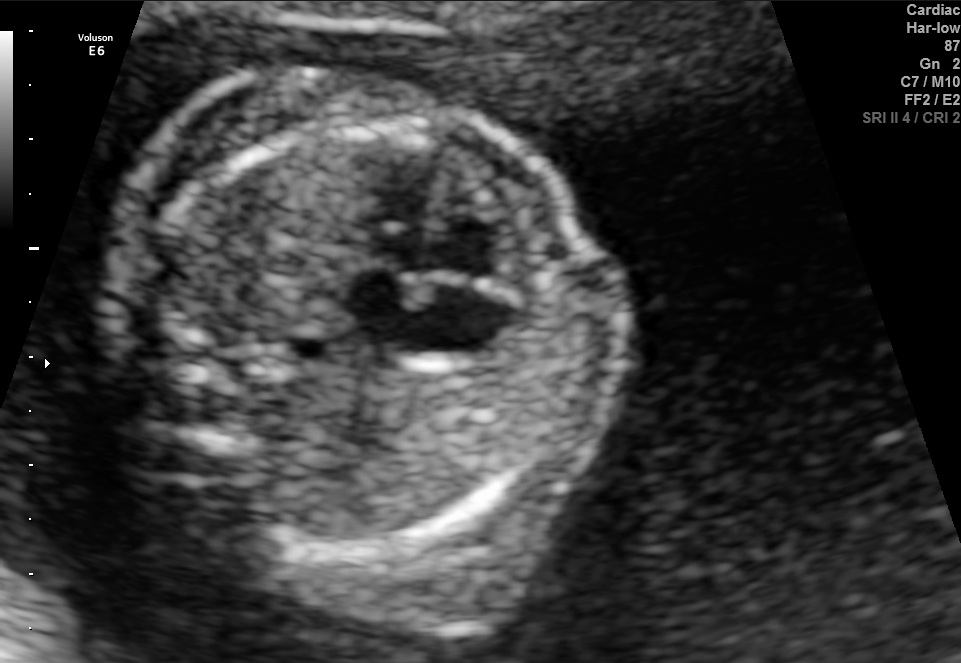
Identify the standard plane in this ultrasound image: fetal abdomen, fetal brain, fetal femur, fetal thorax, maternal cervix, or other. If it's fetal brain and one of the three standard brain planes (trans-thalamic, trans-cerebellum, trans-ventricular), name which.

Fetal thorax